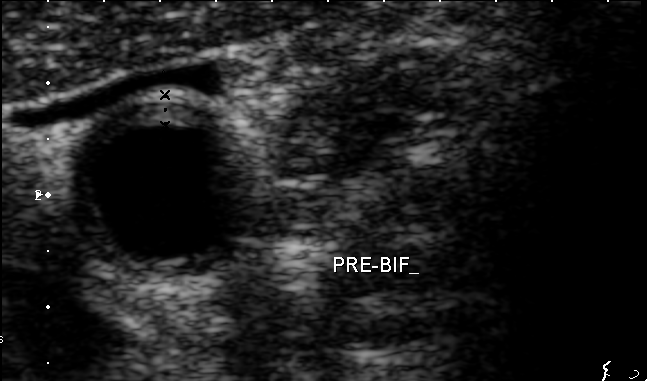
This is a 2D ultrasound frame. Does it show fetal abdomen, fetal brain, fetal femur, fetal thorax, maternal cervix, or other? If it's fetal brain and one of the three standard brain planes (trans-thalamic, trans-cerebellum, trans-ventricular), name which.

Other